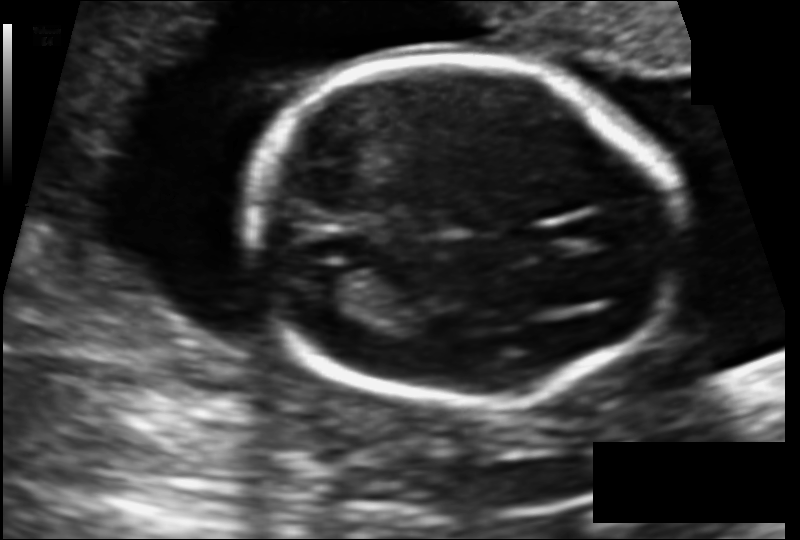
In this fetal head ultrasound, give the bounding box of the fetal head. Image width: 96.7 mm.

[244,59,674,403]